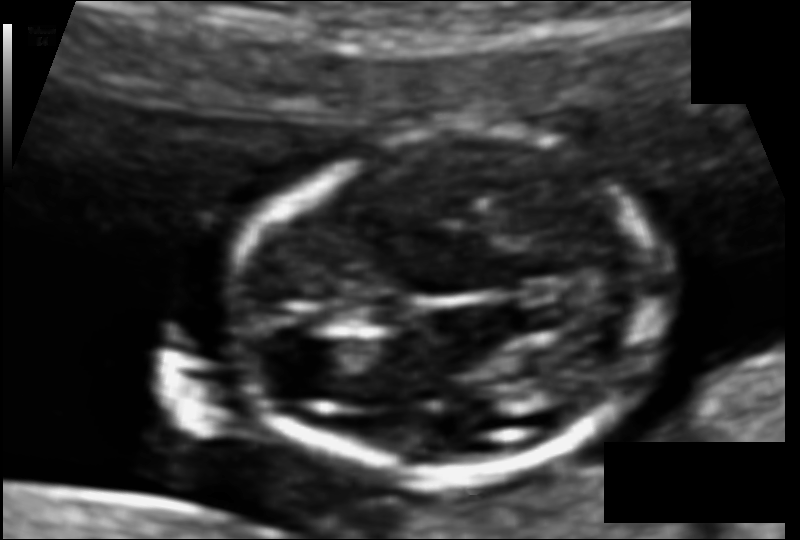
Measure the fetal head circumference shown in this ultrasound image. Image width: 60.3 mm.

Head circumference: 95.3 mm.